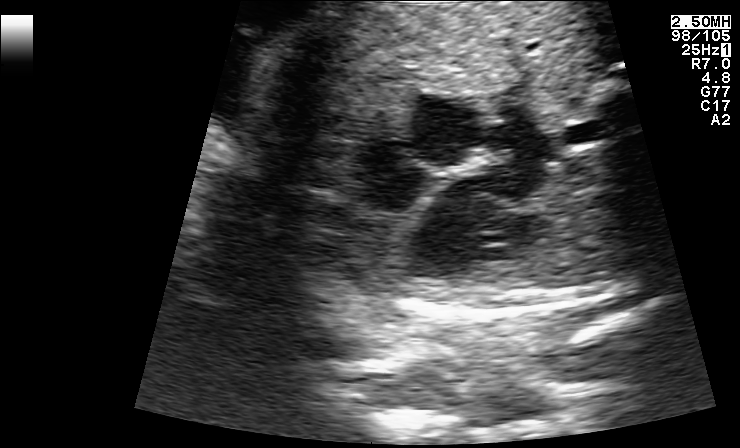
Classify this ultrasound image as one of these — fetal abdomen, fetal brain, fetal femur, fetal thorax, maternal cervix, or other. If it's fetal brain and one of the three standard brain planes (trans-thalamic, trans-cerebellum, trans-ventricular), name which.

Fetal thorax